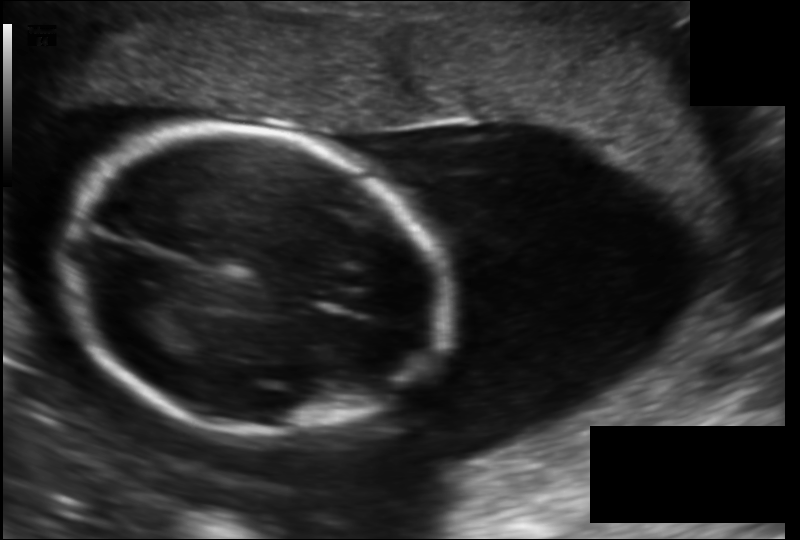
From this fetal ultrasound, estimate the head circumference (image width 124.6 mm).

Head circumference: 175.2 mm.